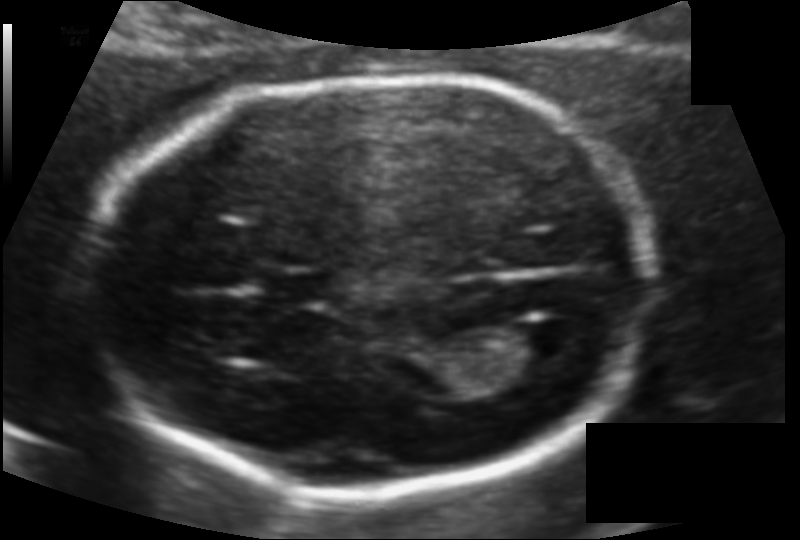
From this fetal ultrasound, estimate the head circumference (image width 85.2 mm).

Head circumference: 166.7 mm.